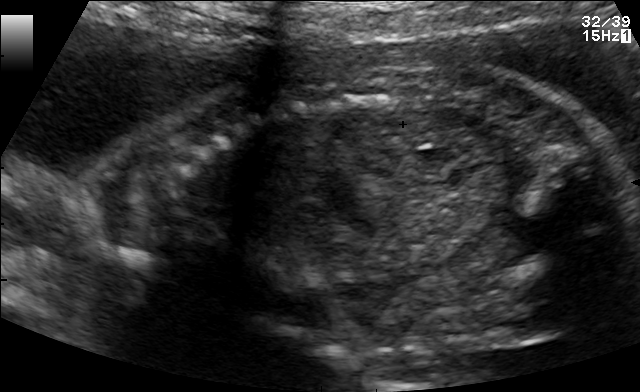
Identify the standard plane in this ultrasound image: fetal abdomen, fetal brain, fetal femur, fetal thorax, maternal cervix, or other. If it's fetal brain and one of the three standard brain planes (trans-thalamic, trans-cerebellum, trans-ventricular), name which.

Other